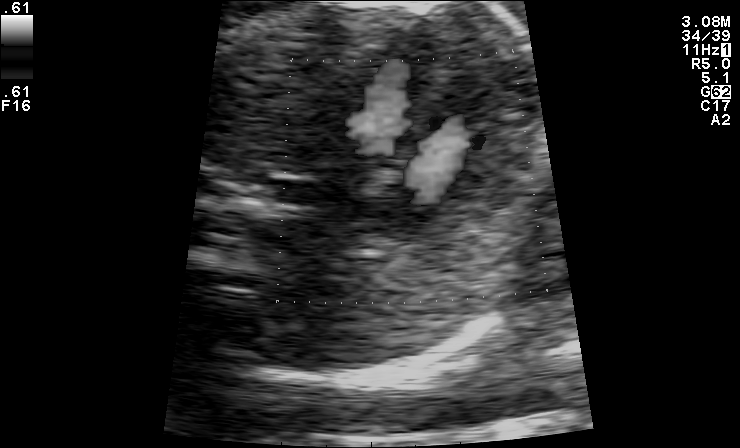
Classify this ultrasound image as one of these — fetal abdomen, fetal brain, fetal femur, fetal thorax, maternal cervix, or other. If it's fetal brain and one of the three standard brain planes (trans-thalamic, trans-cerebellum, trans-ventricular), name which.

Other